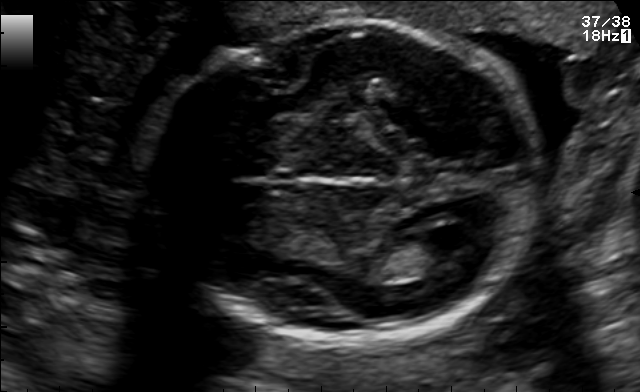
This is a 2D ultrasound frame. Does it show fetal abdomen, fetal brain, fetal femur, fetal thorax, maternal cervix, or other? If it's fetal brain and one of the three standard brain planes (trans-thalamic, trans-cerebellum, trans-ventricular), name which.

Fetal brain (trans-ventricular plane)